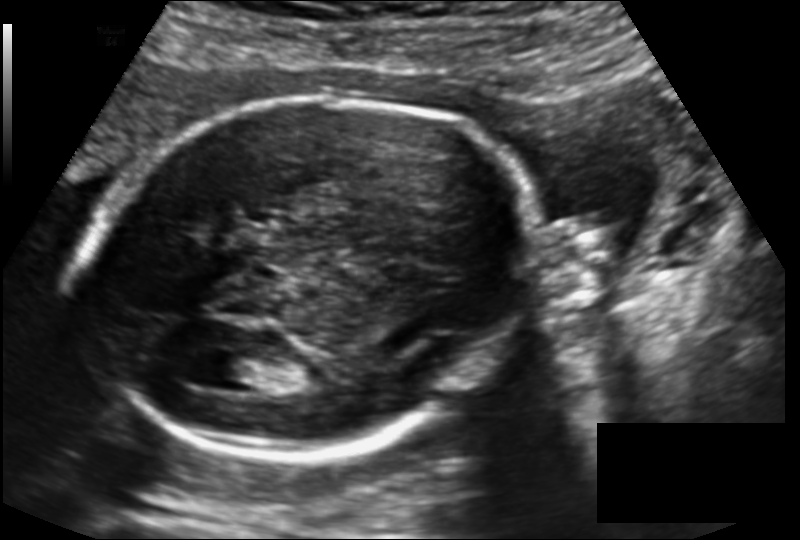
Fetal head ultrasound. Image width: 114.3 mm. Where is the lateral ventricle?

Lateral ventricle bounding box: [205,350,269,389]